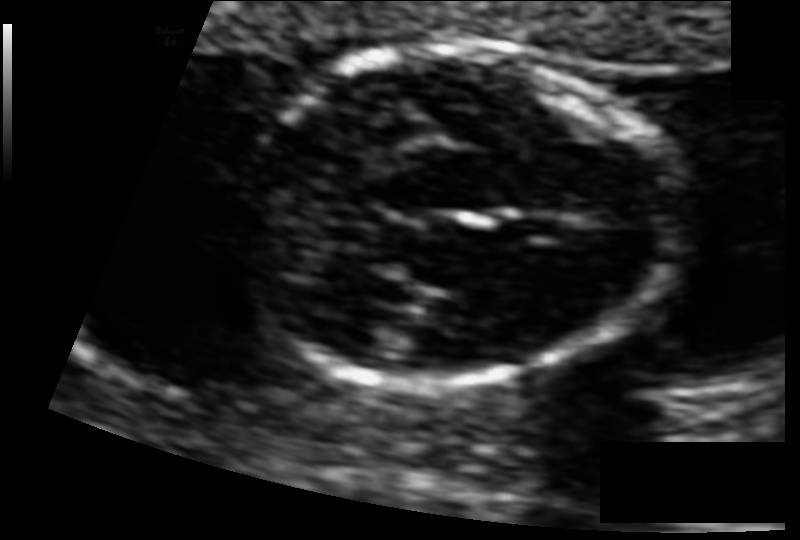
In this fetal head ultrasound, give the bounding box of the fetal head. Image width: 58.4 mm.

[240,48,677,390]